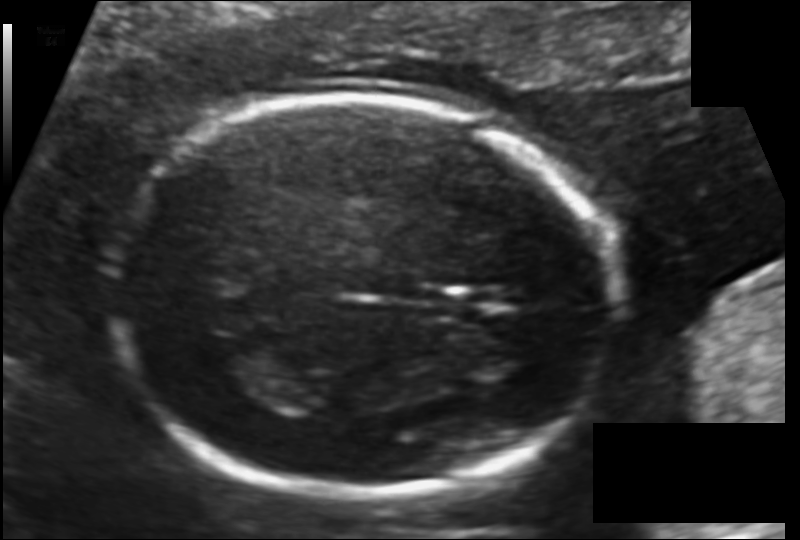
In this fetal head ultrasound, give bounding boxes for the head outline, cavum septum pellucidum (CSP), and lateral ventricle (LV), where visible. Image width: 92.9 mm.

Head: [107,96,616,494]